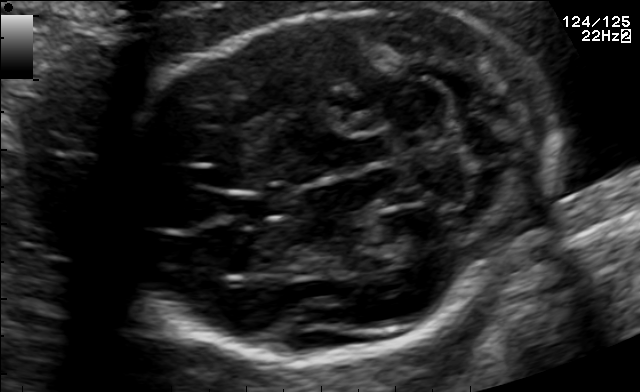
In this fetal brain, trans-cerebellum plane, give bounding boxes for the head outline, cavum septum pellucidum (CSP), and lateral ventricle (LV), where visible.

Head: [109,6,559,360]
CSP: [229,189,284,222]